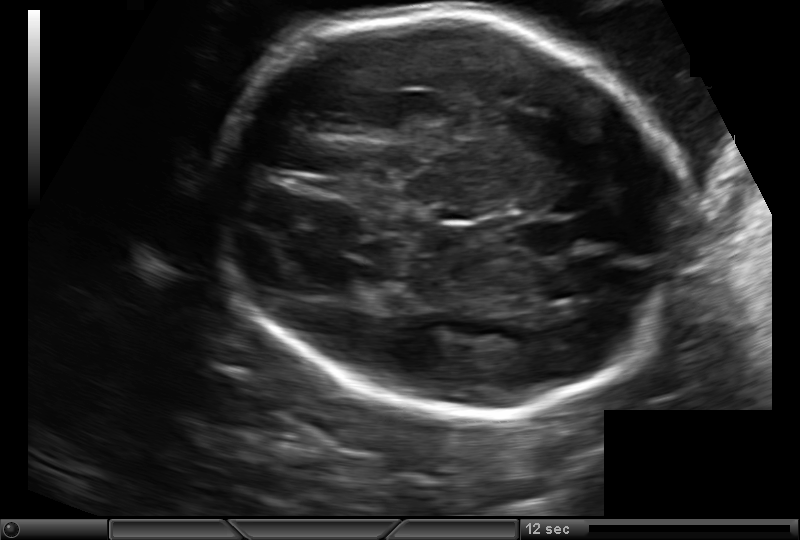
Fetal head ultrasound. Image width: 137.2 mm. Where is the fetal head?

Head bounding box: [216,14,689,415]